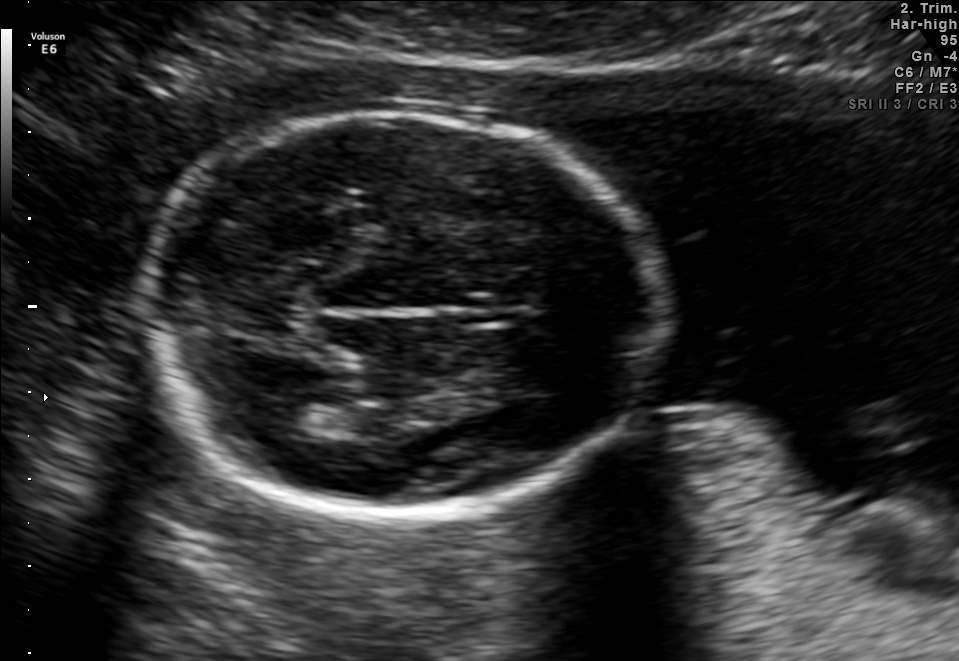
Fetal brain, trans-thalamic plane. Locate the lateral ventricle.

Lateral ventricle: [261,396,319,439]